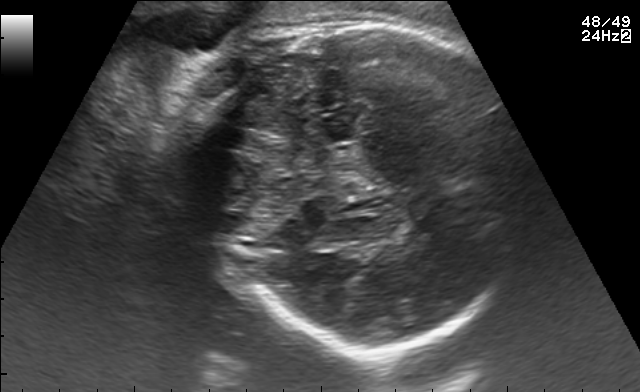
In this fetal brain, trans-thalamic plane, give bounding boxes for the head outline, cavum septum pellucidum (CSP), and lateral ventricle (LV), where visible.

Head: [187,15,531,344]